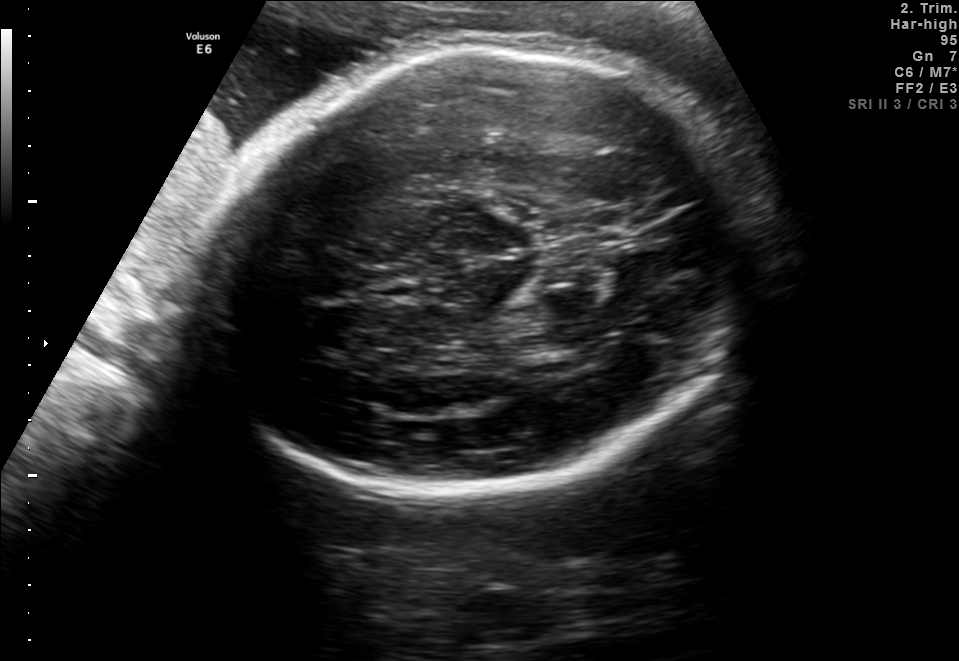
Fetal brain, trans-thalamic plane. Give [x1,y1,x2,y2] bounding boxes for each visible structure among: fetal head, CSP, LV.

Head: [199,41,754,498]